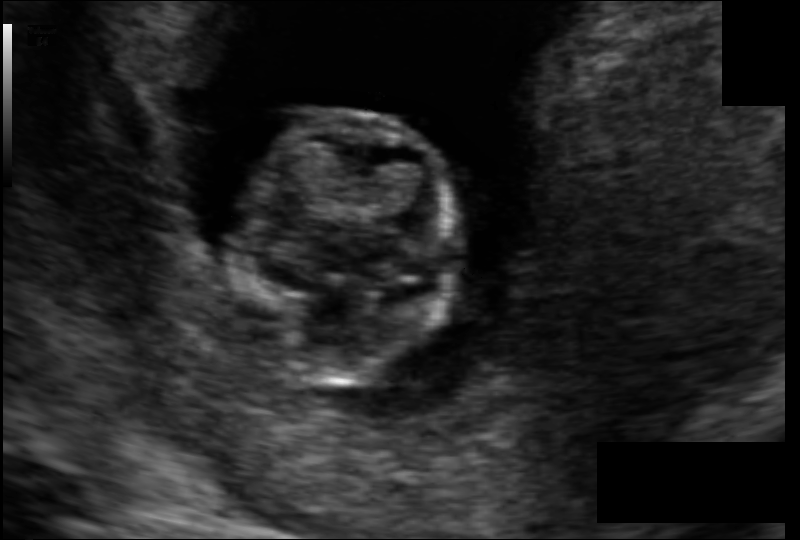
In this fetal head ultrasound, give bounding boxes for the head outline, cavum septum pellucidum (CSP), and lateral ventricle (LV), where visible. Image width: 72.7 mm.

Head: [237,110,458,387]